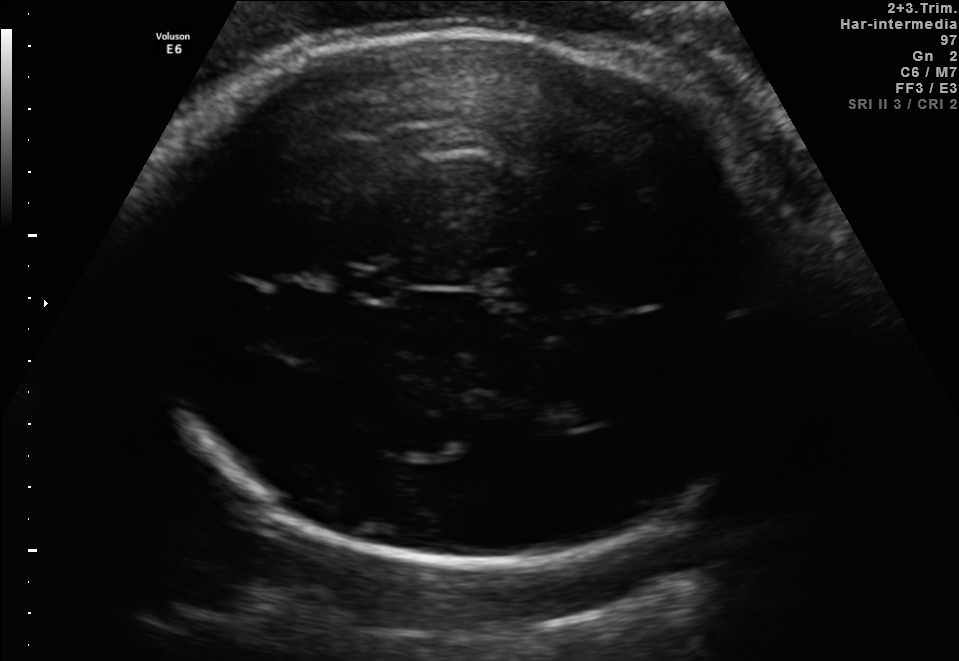
Fetal brain, trans-thalamic plane. Locate the fetal head.

Head: [130,29,799,564]